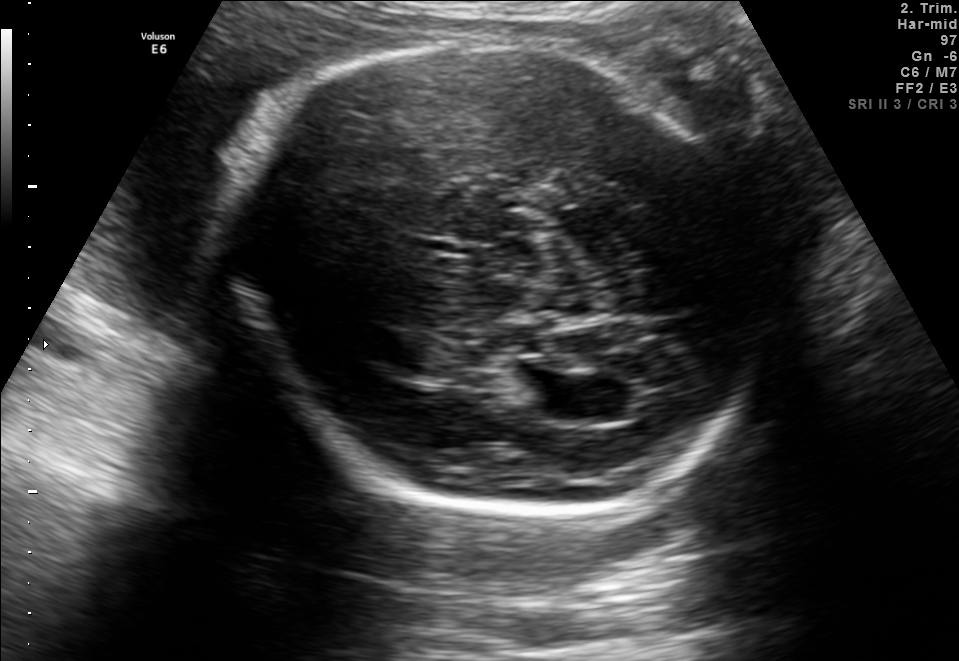
In this fetal brain, trans-ventricular plane, give bounding boxes for the head outline, cavum septum pellucidum (CSP), and lateral ventricle (LV), where visible.

Head: [228,28,775,525]
Lateral ventricle: [511,370,587,422]